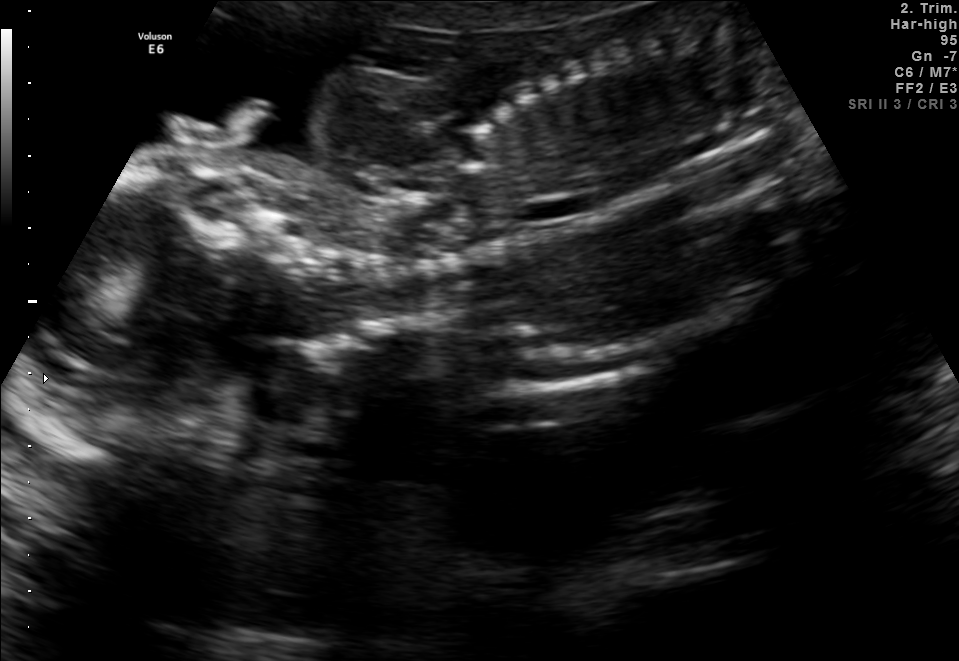
Which standard ultrasound plane is shown: fetal abdomen, fetal brain, fetal femur, fetal thorax, maternal cervix, or other? If it's fetal brain and one of the three standard brain planes (trans-thalamic, trans-cerebellum, trans-ventricular), name which.

Other